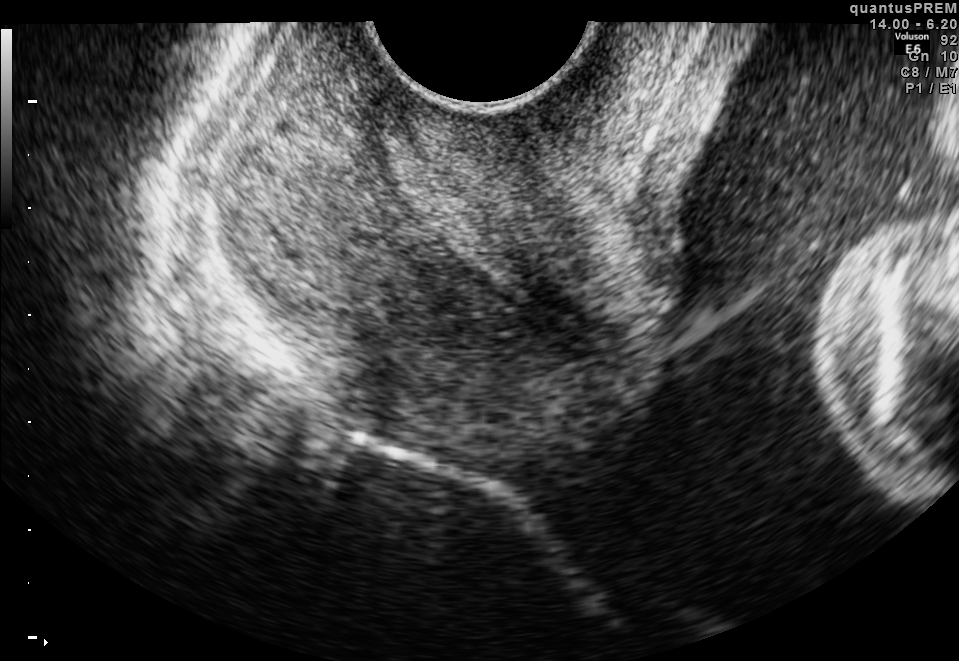
Classify this ultrasound image as one of these — fetal abdomen, fetal brain, fetal femur, fetal thorax, maternal cervix, or other. If it's fetal brain and one of the three standard brain planes (trans-thalamic, trans-cerebellum, trans-ventricular), name which.

Maternal cervix